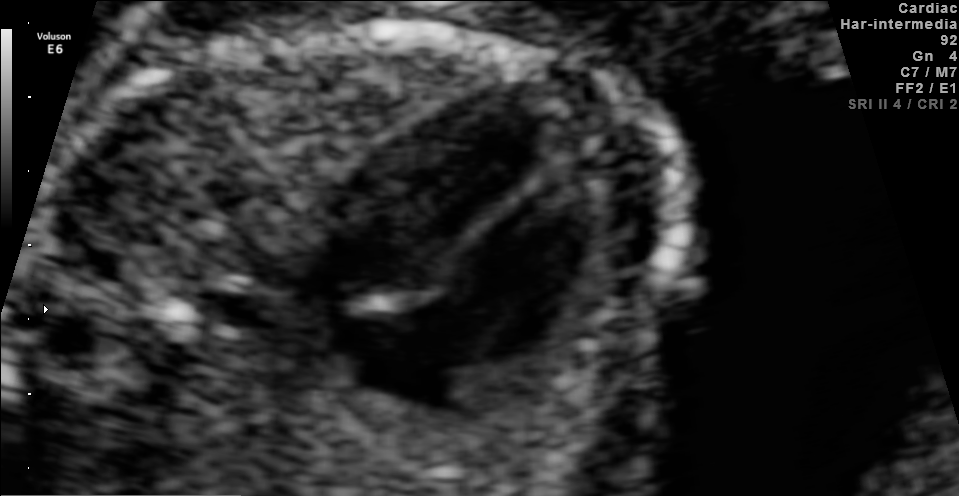
This is a 2D ultrasound frame. Does it show fetal abdomen, fetal brain, fetal femur, fetal thorax, maternal cervix, or other? If it's fetal brain and one of the three standard brain planes (trans-thalamic, trans-cerebellum, trans-ventricular), name which.

Fetal thorax